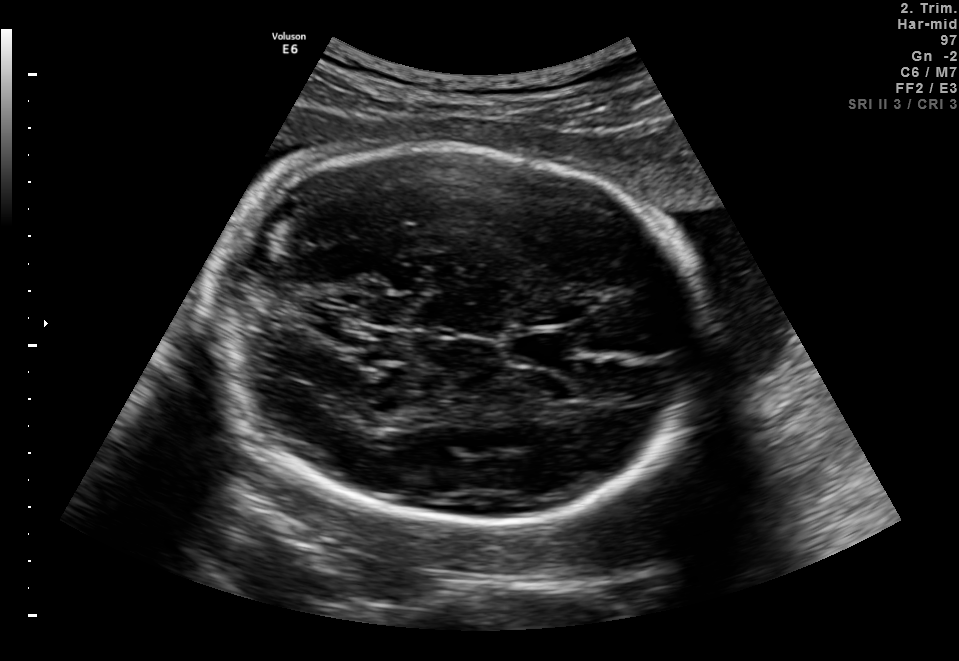
Fetal brain, trans-thalamic plane. Where is the cavum septum pellucidum?

CSP bounding box: [512,333,575,365]